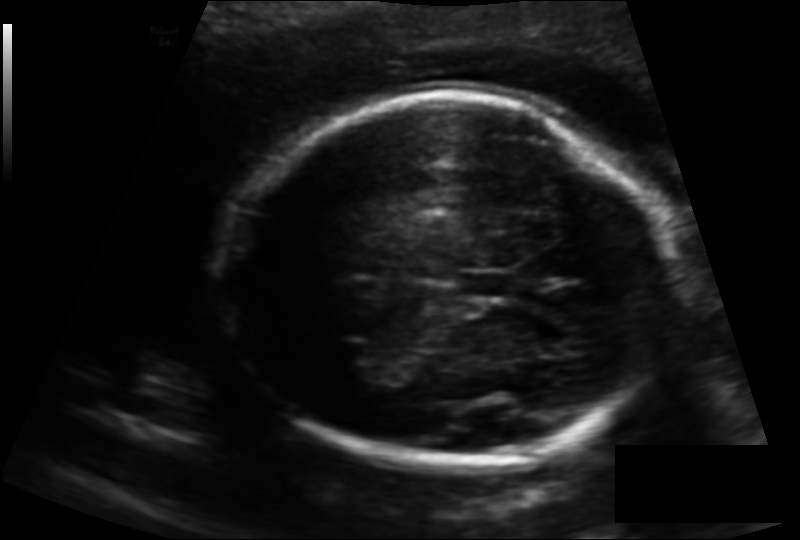
Estimate the fetal head circumference from this 2D ultrasound. Image width: 112.7 mm.

Head circumference: 188.8 mm.